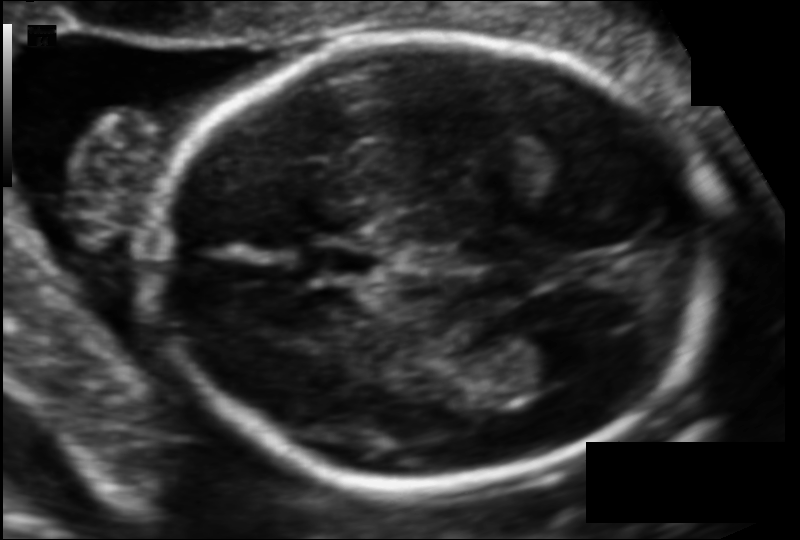
Fetal head ultrasound. Image width: 81.4 mm. Locate the fetal head and, if visible, the cavum septum pellucidum (CSP) and lateral ventricle (LV). Give bounding boxes as [x1,y1,x2,y2].

Head: [153,34,714,488]
CSP: [310,245,384,279]
Lateral ventricle: [506,309,613,395]